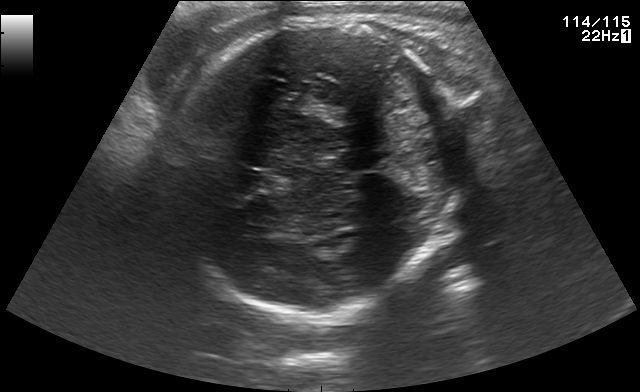
Fetal brain, trans-thalamic plane. Locate the fetal head and, if visible, the cavum septum pellucidum (CSP) and lateral ventricle (LV). Give bounding boxes as [x1,y1,x2,y2].

Head: [166,24,466,313]